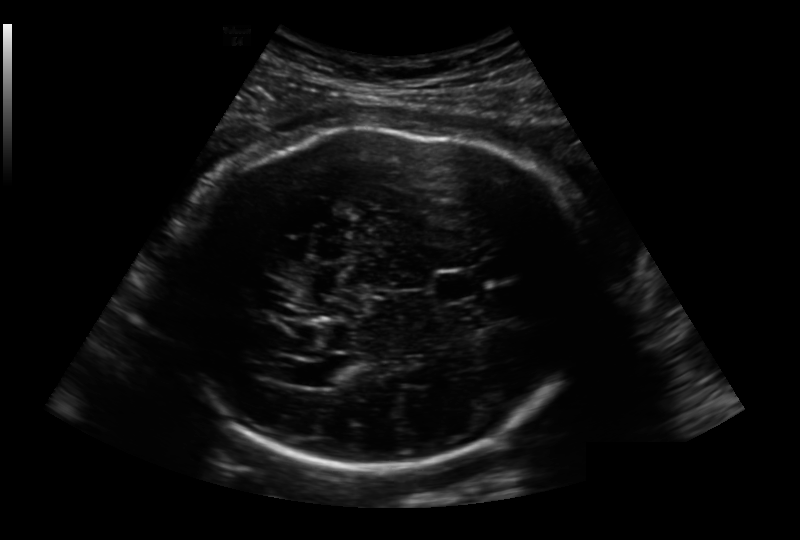
Fetal head ultrasound. Image width: 188.6 mm. Locate the fetal head.

Head: [174,125,596,469]